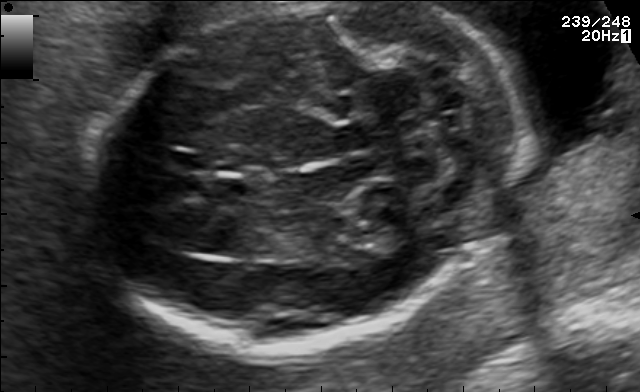
In this fetal brain, trans-cerebellum plane, give the bounding box of the fetal head.

[88,2,505,352]